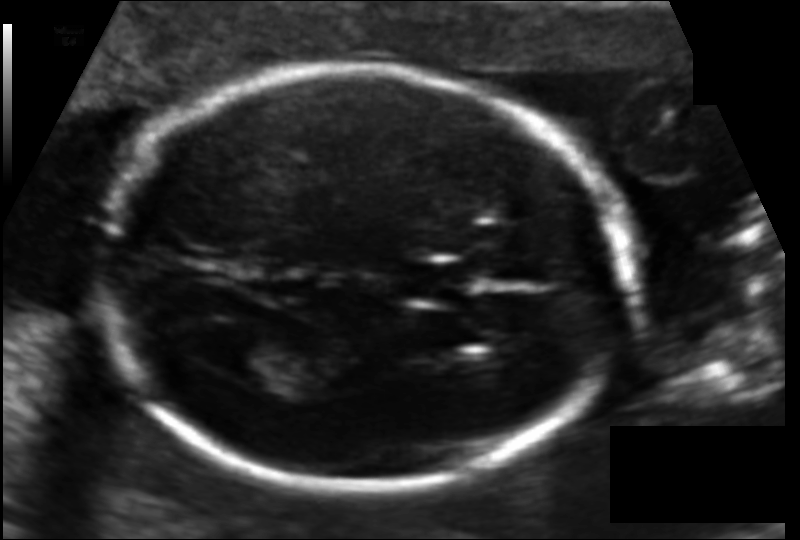
From this fetal ultrasound, estimate the head circumference (image width 91.0 mm).

Head circumference: 175.0 mm.